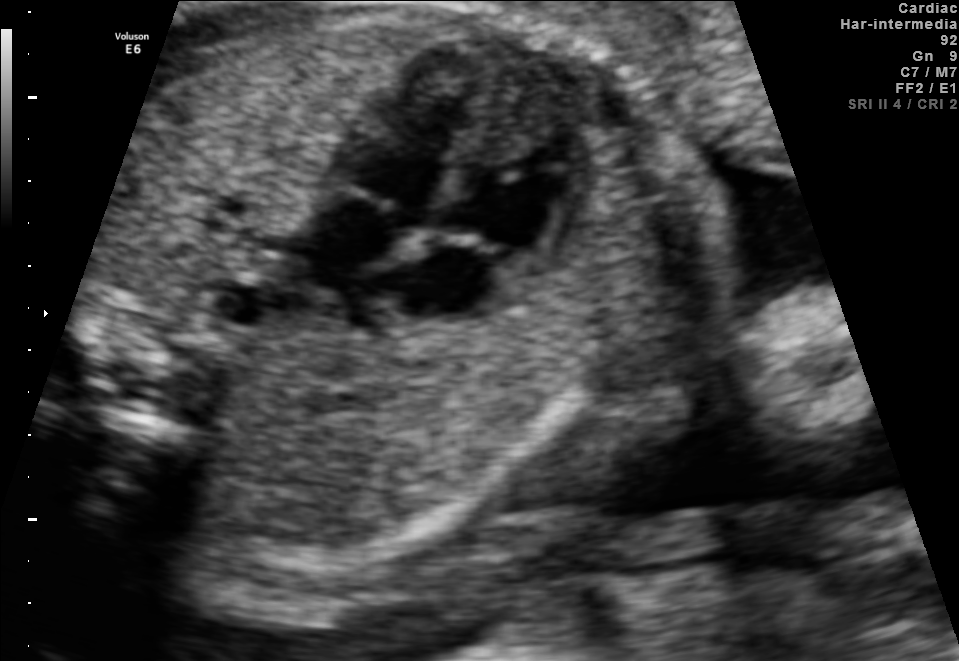
Classify this ultrasound image as one of these — fetal abdomen, fetal brain, fetal femur, fetal thorax, maternal cervix, or other. If it's fetal brain and one of the three standard brain planes (trans-thalamic, trans-cerebellum, trans-ventricular), name which.

Fetal thorax